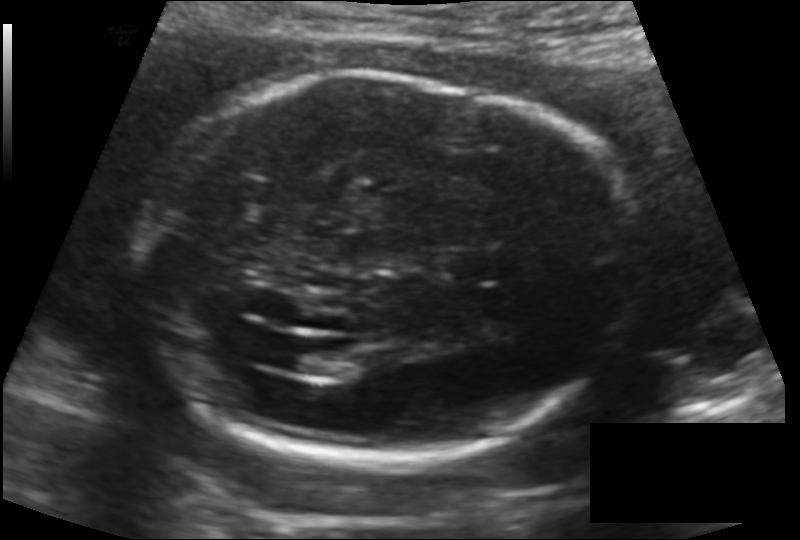
Measure the fetal head circumference shown in this ultrasound image. Image width: 117.5 mm.

Head circumference: 212.9 mm.